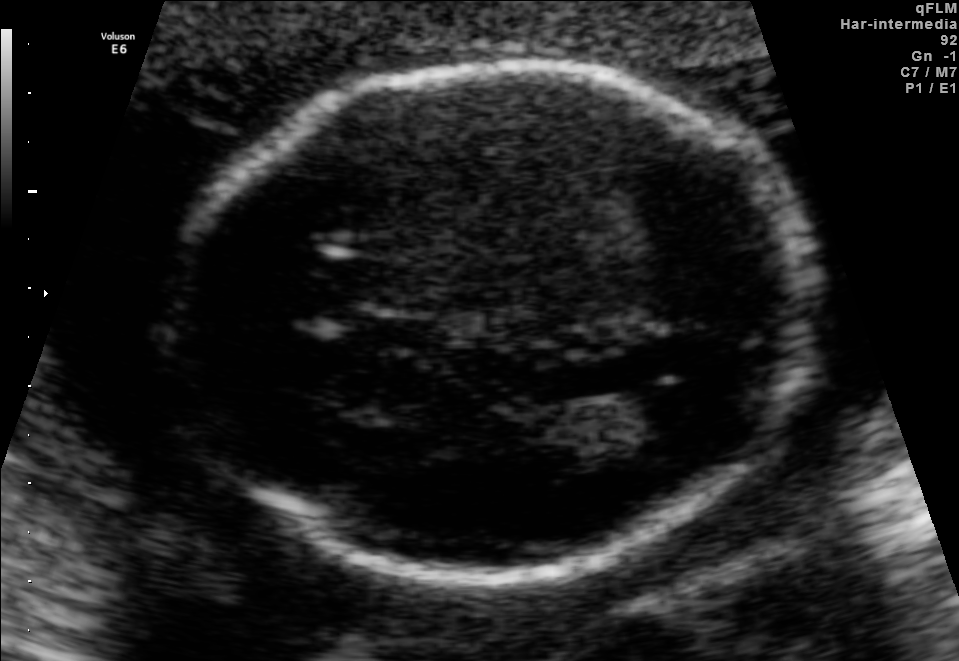
Fetal brain, trans-ventricular plane. Locate the fetal head and, if visible, the cavum septum pellucidum (CSP) and lateral ventricle (LV). Give bounding boxes as [x1,y1,x2,y2].

Head: [159,58,826,589]